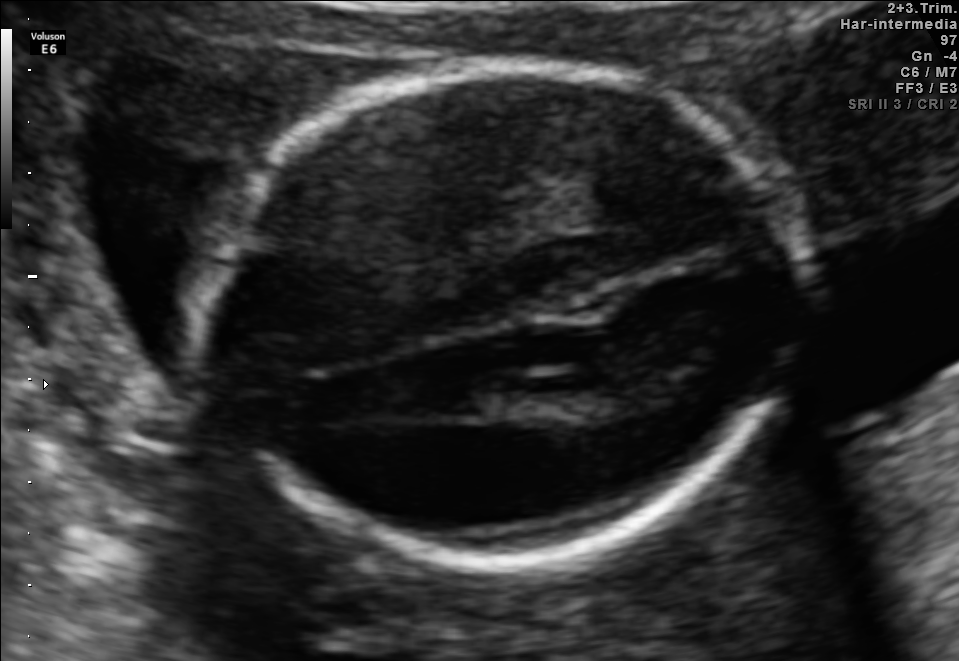
In this fetal brain, trans-thalamic plane, give bounding boxes for the head outline, cavum septum pellucidum (CSP), and lateral ventricle (LV), where visible.

Head: [207,61,794,568]